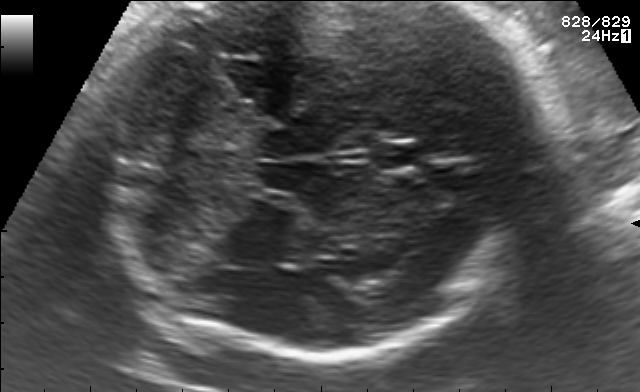
In this fetal brain, trans-cerebellum plane, give the bounding box of the fetal head.

[115,2,557,356]